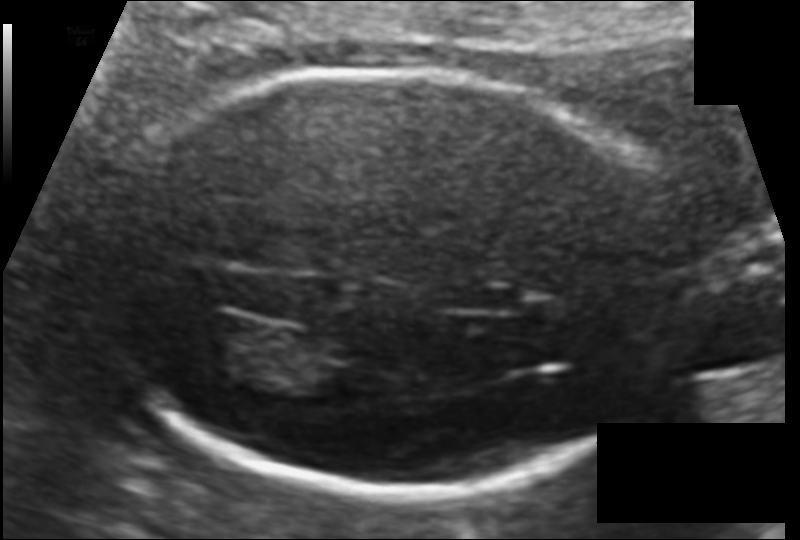
Estimate the fetal head circumference from this 2D ultrasound.

Head circumference: 169.9 mm (image width 82.9 mm).